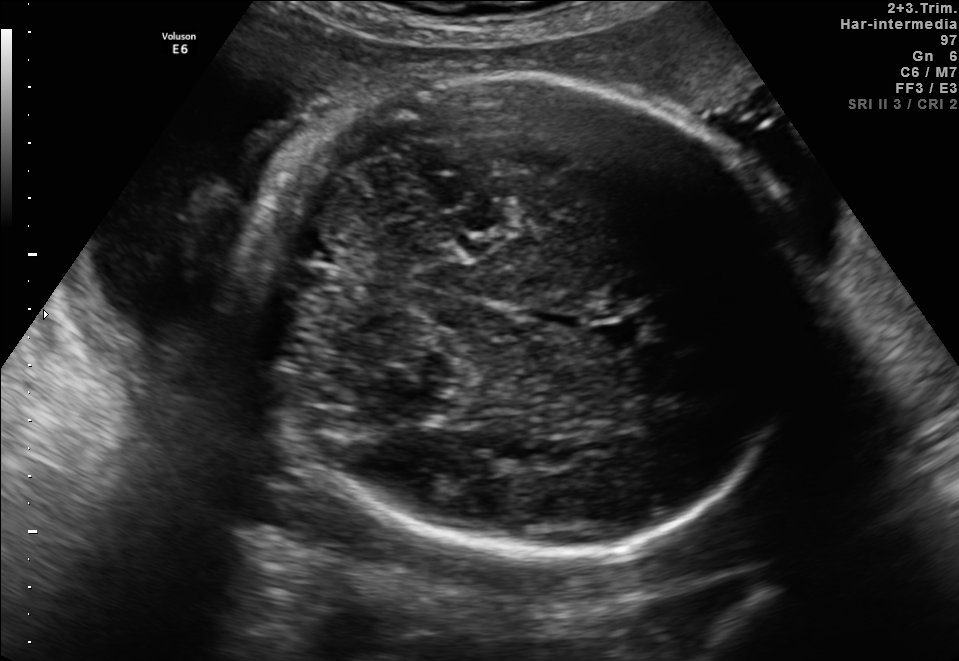
Fetal brain, trans-cerebellum plane. Locate the cavum septum pellucidum.

CSP: [585,312,654,358]